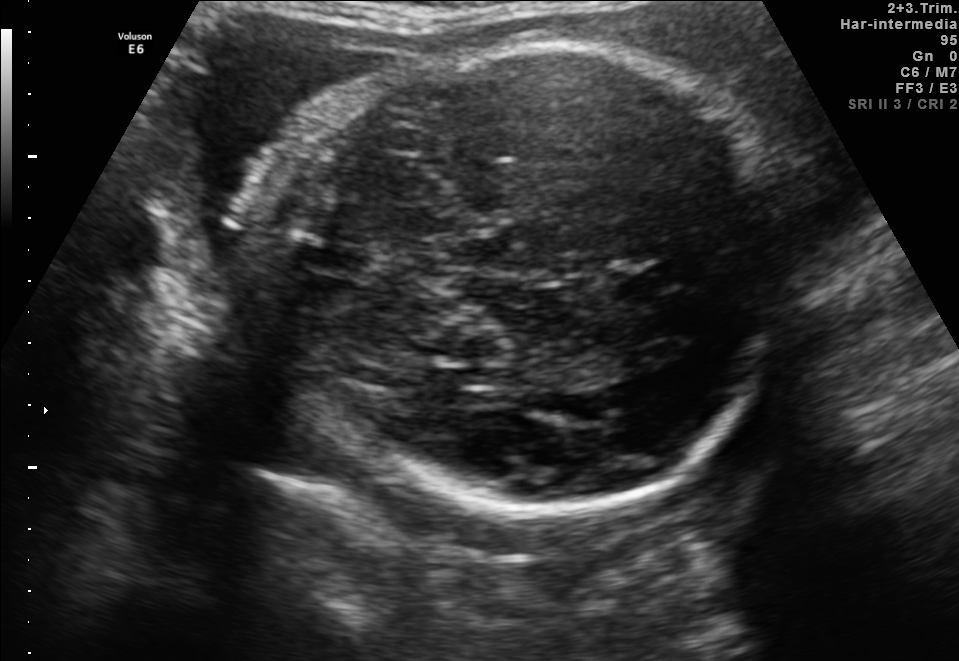
In this fetal brain, trans-thalamic plane, give bounding boxes for the head outline, cavum septum pellucidum (CSP), and lateral ventricle (LV), where visible.

Head: [273,38,782,529]
CSP: [611,263,673,300]
Lateral ventricle: [457,368,505,384]